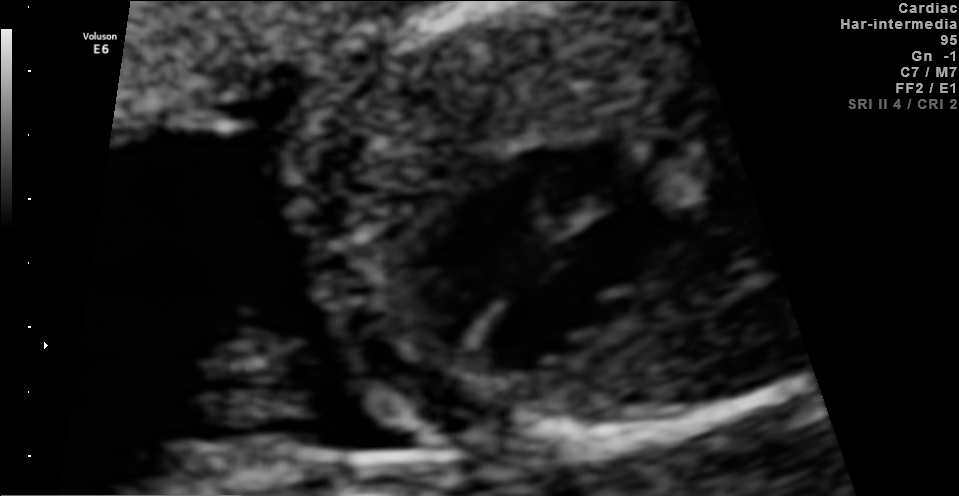
This is a 2D ultrasound frame. Does it show fetal abdomen, fetal brain, fetal femur, fetal thorax, maternal cervix, or other? If it's fetal brain and one of the three standard brain planes (trans-thalamic, trans-cerebellum, trans-ventricular), name which.

Fetal thorax